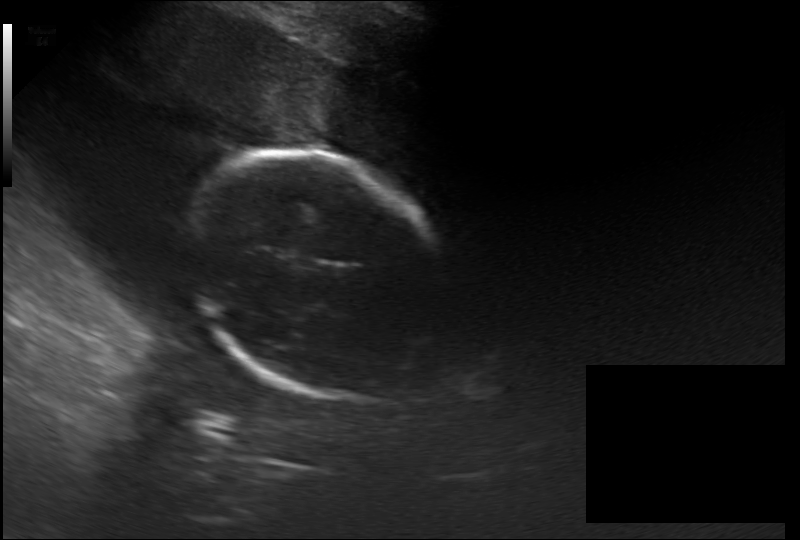
Fetal head ultrasound. Image width: 211.0 mm. Locate the fetal head.

Head: [184,153,455,400]